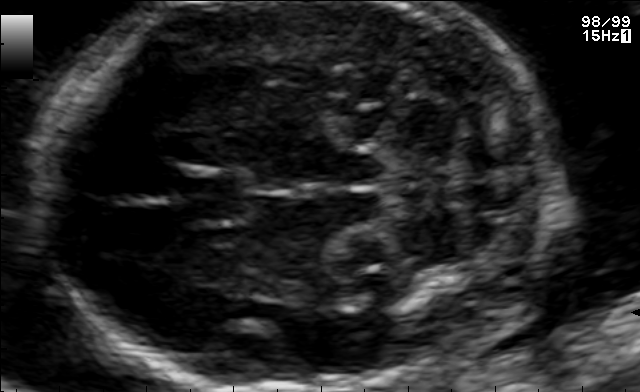
In this fetal brain, trans-cerebellum plane, give bounding boxes for the head outline, cavum septum pellucidum (CSP), and lateral ventricle (LV), where visible.

Head: [35,4,555,390]
CSP: [178,171,248,224]